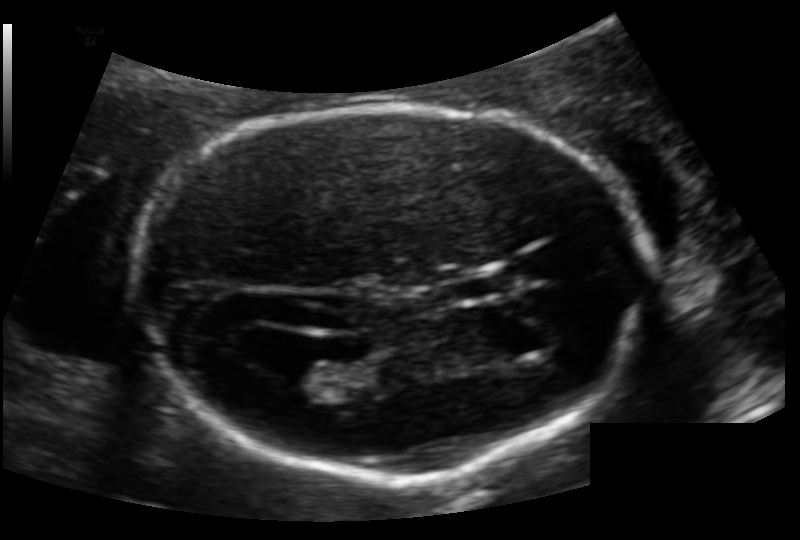
Fetal head ultrasound. Image width: 99.1 mm. Locate the fetal head and, if visible, the cavum septum pellucidum (CSP) and lateral ventricle (LV). Give bounding boxes as [x1,y1,x2,y2].

Head: [148,106,646,480]
CSP: [448,266,515,307]
Lateral ventricle: [269,350,337,393]